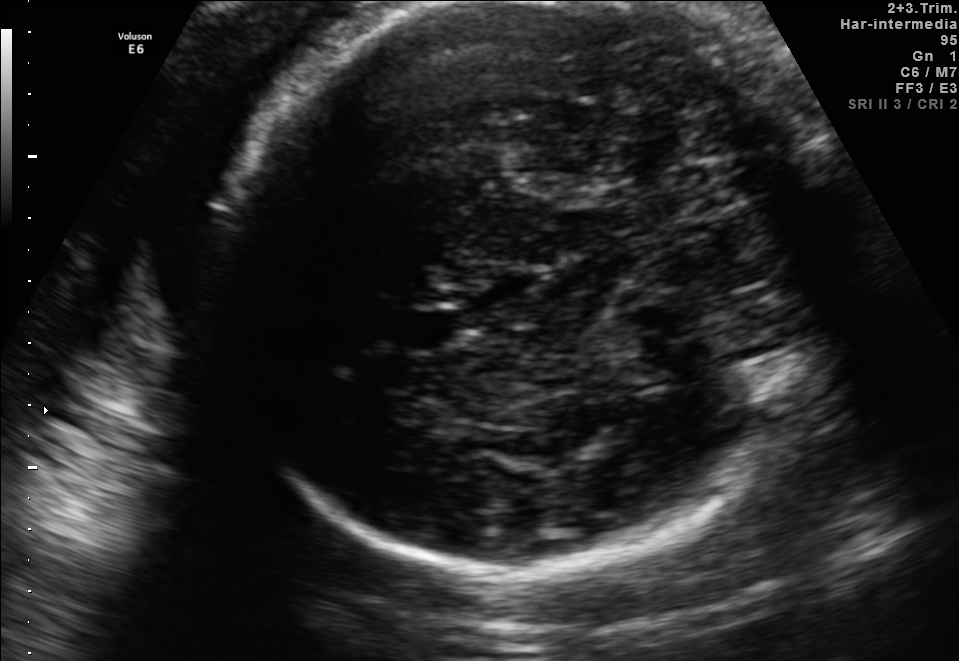
Fetal brain, trans-thalamic plane. Locate the fetal head.

Head: [214,4,845,561]